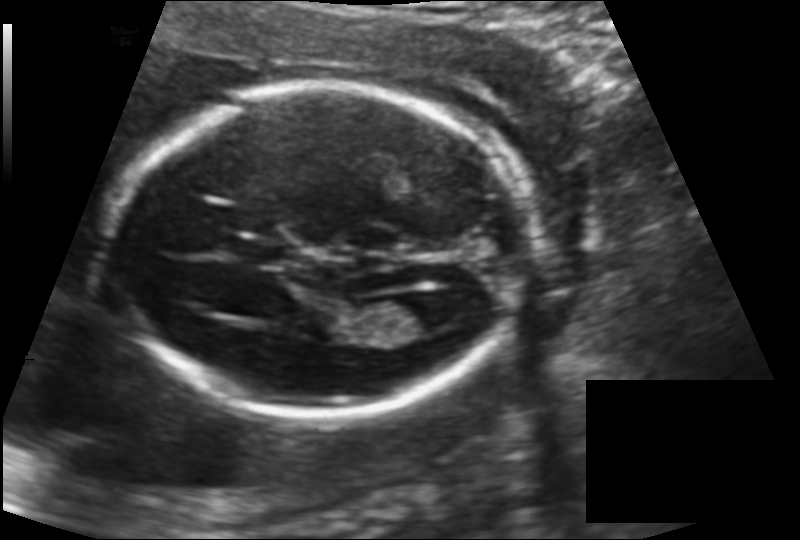
Fetal head ultrasound. Image width: 113.5 mm. Locate the fetal head.

Head: [118,85,517,413]